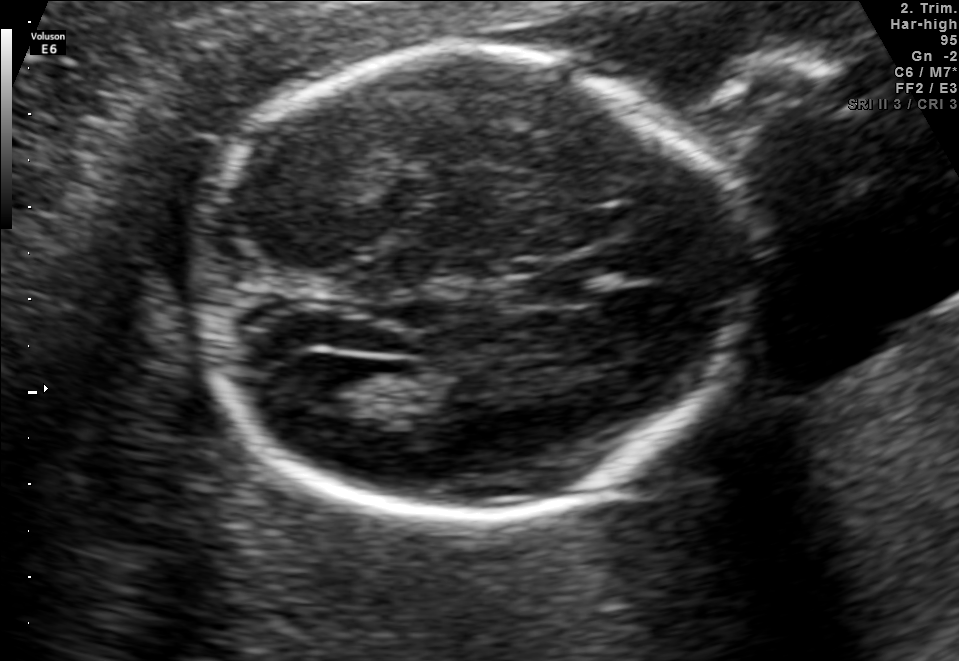
Fetal brain, trans-ventricular plane. Locate the fetal head and, if visible, the cavum septum pellucidum (CSP) and lateral ventricle (LV). Give bounding boxes as [x1,y1,x2,y2].

Head: [187,38,762,527]
CSP: [501,274,589,305]
Lateral ventricle: [286,349,376,419]